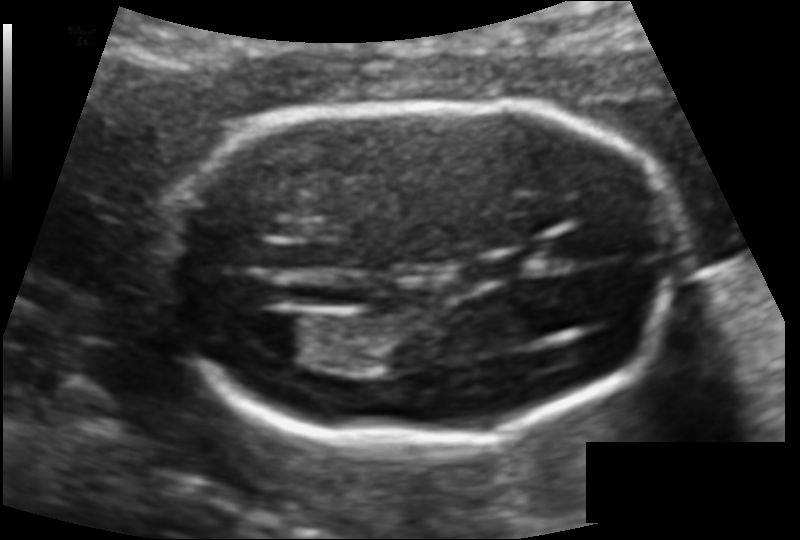
Fetal head ultrasound. Image width: 87.1 mm. Where is the cavum septum pellucidum?

CSP bounding box: [545,221,611,271]